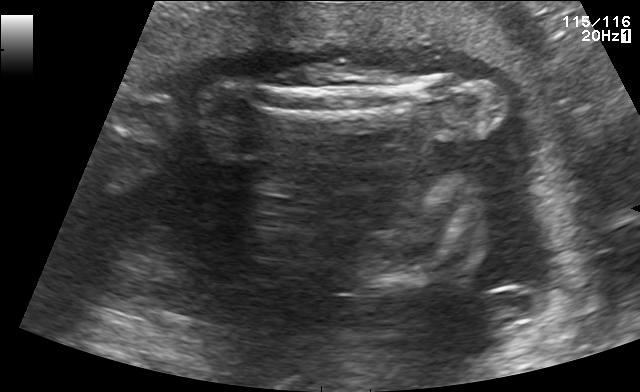
Identify the standard plane in this ultrasound image: fetal abdomen, fetal brain, fetal femur, fetal thorax, maternal cervix, or other. If it's fetal brain and one of the three standard brain planes (trans-thalamic, trans-cerebellum, trans-ventricular), name which.

Other